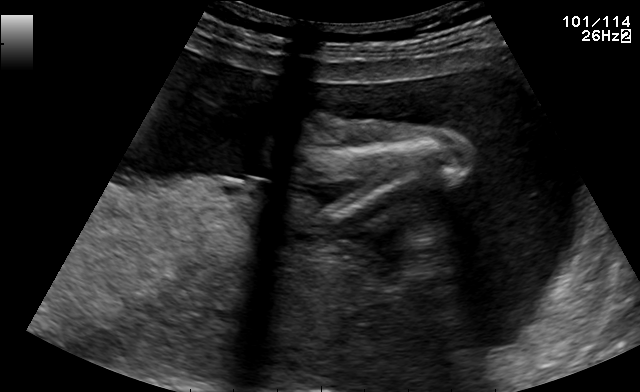
This is a 2D ultrasound frame. Does it show fetal abdomen, fetal brain, fetal femur, fetal thorax, maternal cervix, or other? If it's fetal brain and one of the three standard brain planes (trans-thalamic, trans-cerebellum, trans-ventricular), name which.

Fetal femur